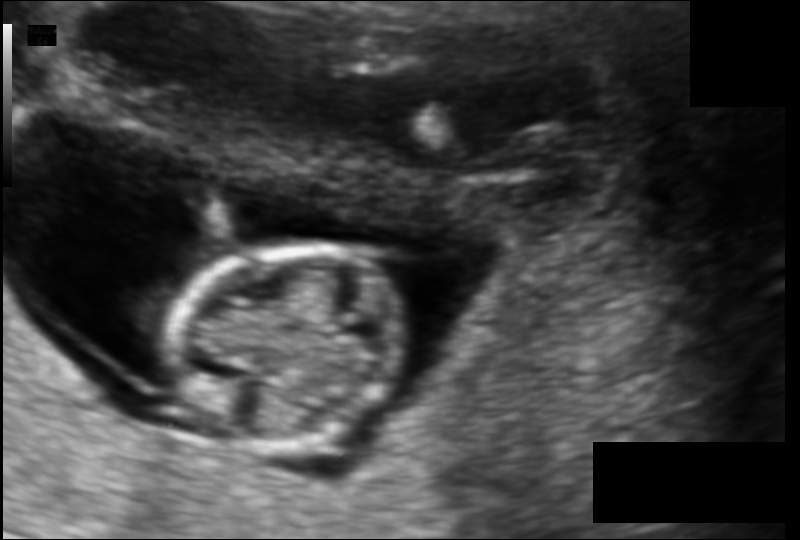
What is the fetal head circumference? Image width is 83.9 mm.

75.8 mm